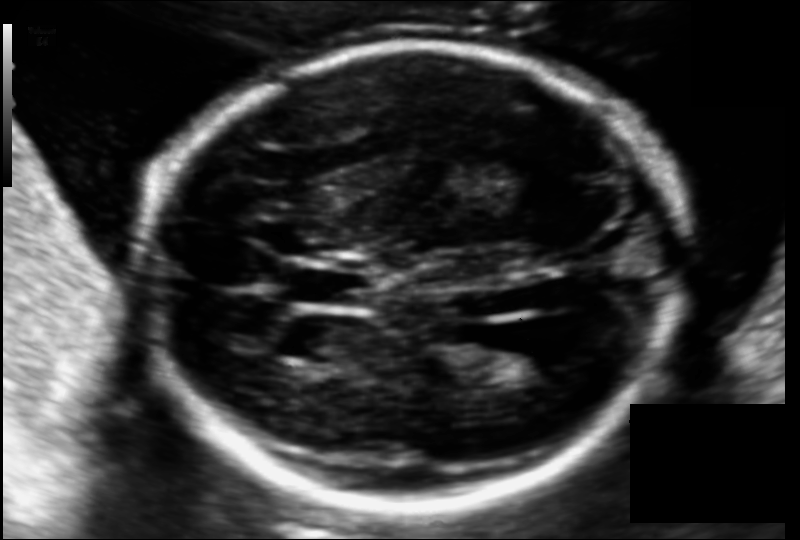
What is the fetal head circumference? Image width is 94.4 mm.

191.5 mm